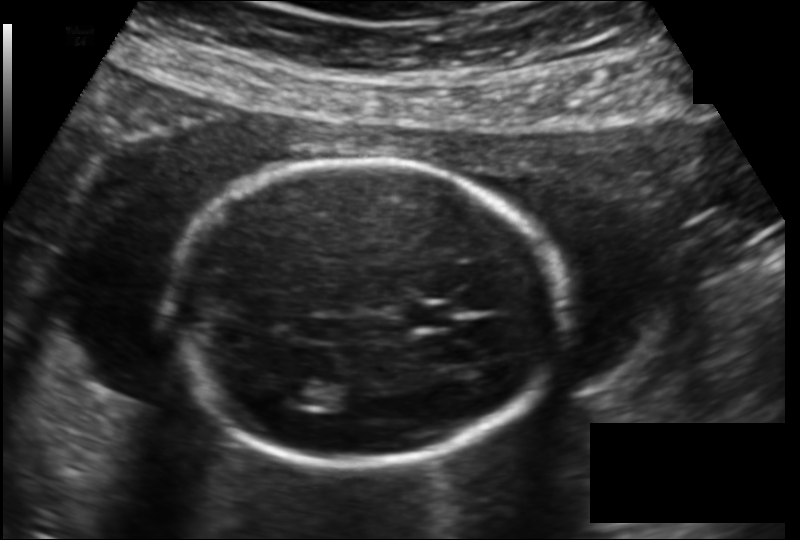
Fetal head ultrasound. Image width: 119.1 mm. Locate the fetal head and, if visible, the cavum septum pellucidum (CSP) and lateral ventricle (LV). Give bounding boxes as [x1,y1,x2,y2].

Head: [173,162,561,462]
CSP: [408,305,452,327]
Lateral ventricle: [272,374,323,412]